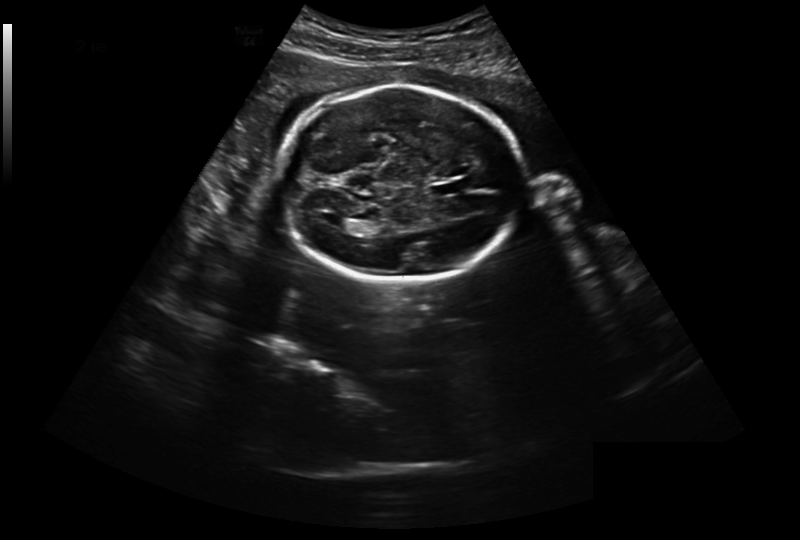
Estimate the fetal head circumference from this 2D ultrasound.

Head circumference: 213.8 mm (image width 241.1 mm).